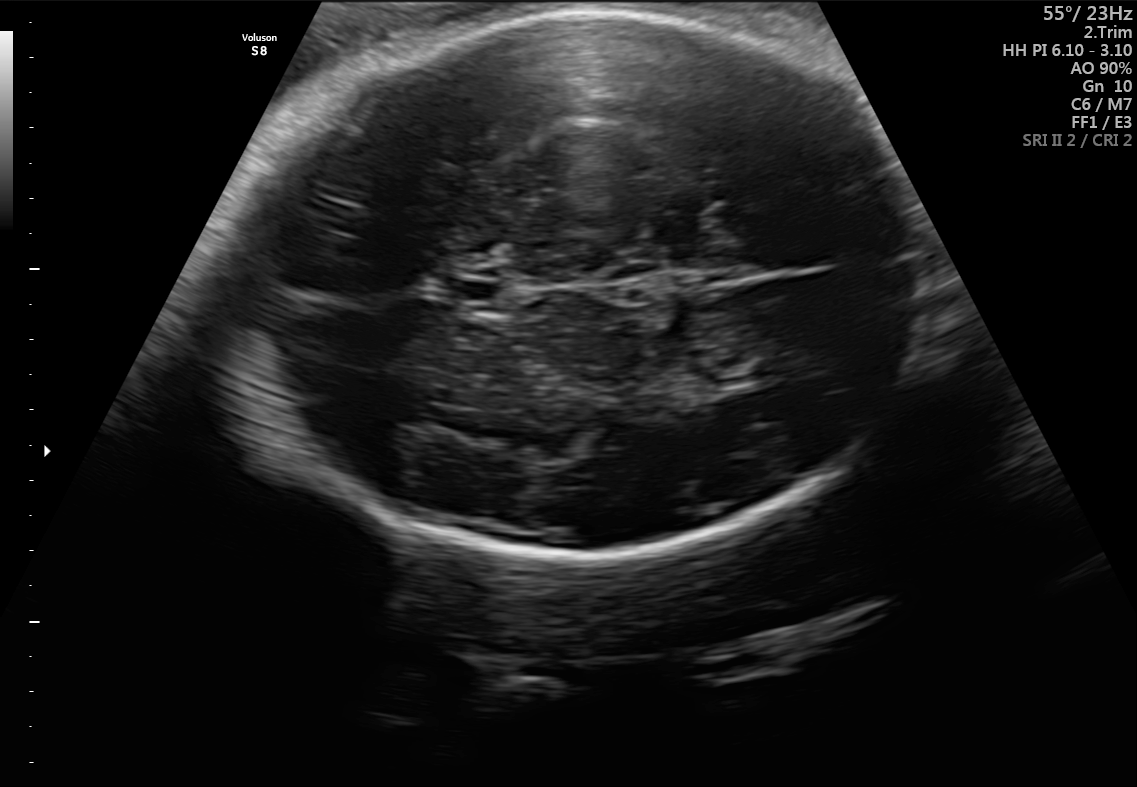
In this fetal brain, trans-thalamic plane, give the bounding box of the fetal head.

[225,10,921,568]